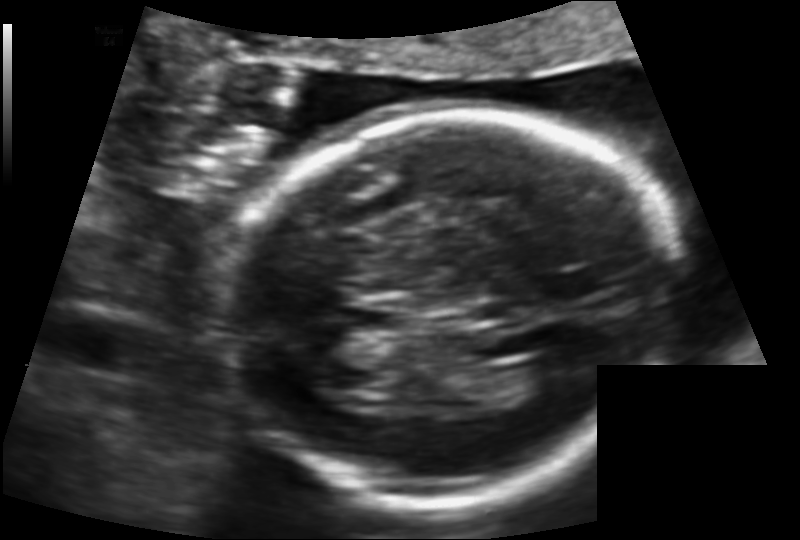
Fetal head ultrasound. Image width: 97.9 mm. Give [x1,y1,x2,y2] bounding boxes for each visible structure among: fetal head, CSP, LV.

Head: [228,111,672,504]